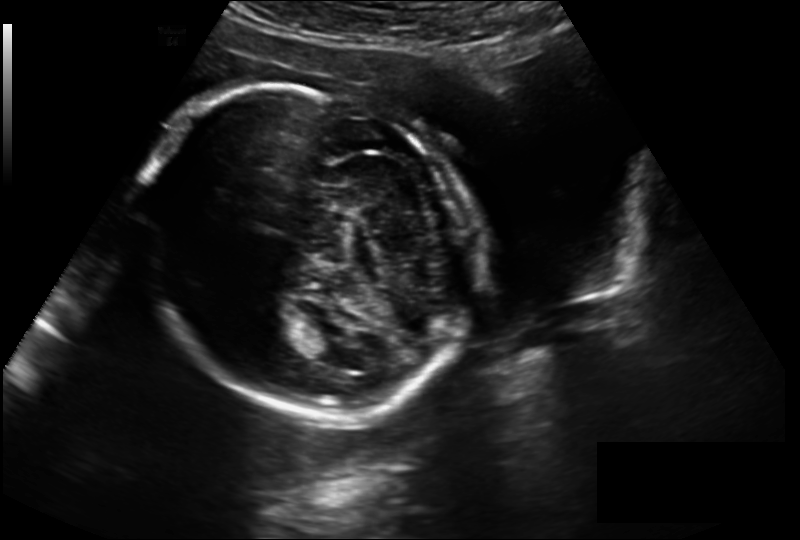
Fetal head ultrasound. Image width: 168.8 mm. Locate the fetal head.

Head: [141,85,465,422]